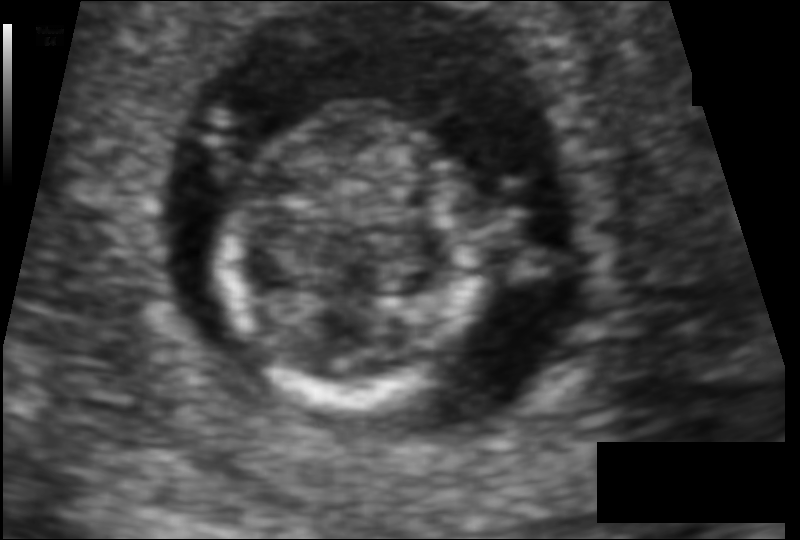
What is the fetal head circumference? Image width is 63.9 mm.

72.9 mm